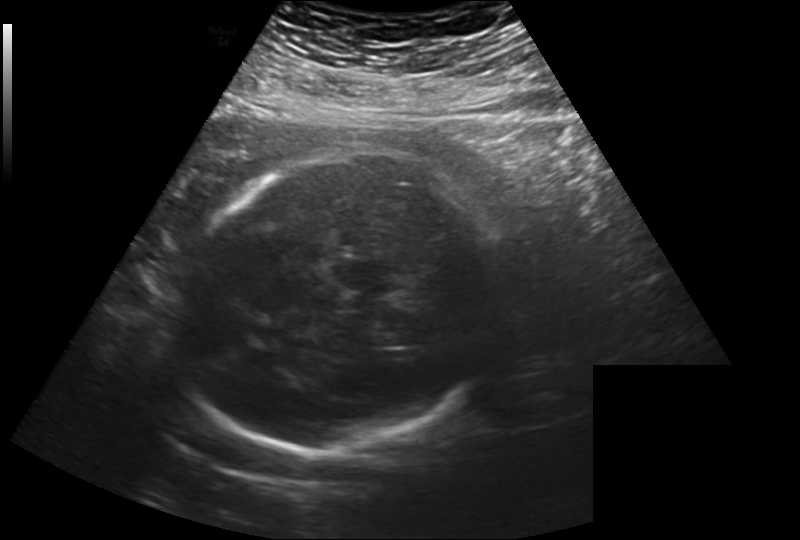
Measure the fetal head circumference shown in this ultrasound image. Image width: 208.0 mm.

Head circumference: 271.0 mm.